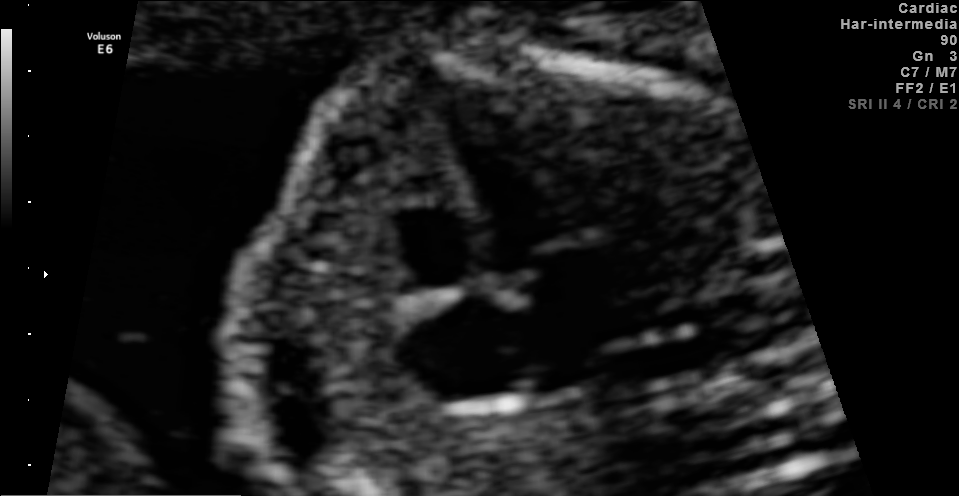
Which standard ultrasound plane is shown: fetal abdomen, fetal brain, fetal femur, fetal thorax, maternal cervix, or other? If it's fetal brain and one of the three standard brain planes (trans-thalamic, trans-cerebellum, trans-ventricular), name which.

Fetal thorax